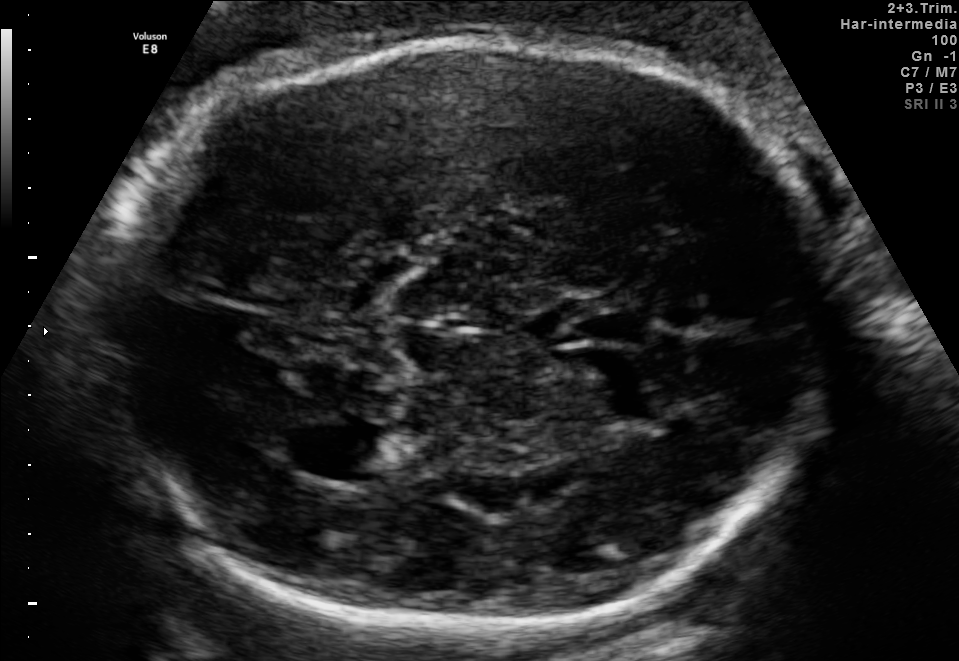
Fetal brain, trans-thalamic plane. Where is the cavum septum pellucidum?

CSP bounding box: [539,302,652,352]